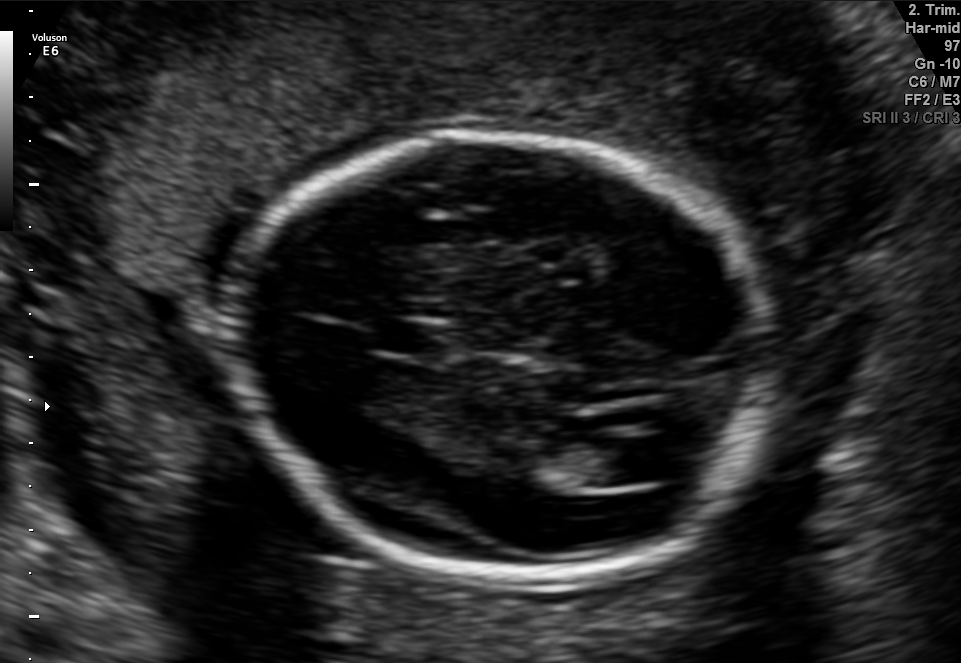
Fetal brain, trans-ventricular plane. Where is the fetal head?

Head bounding box: [228,124,777,593]